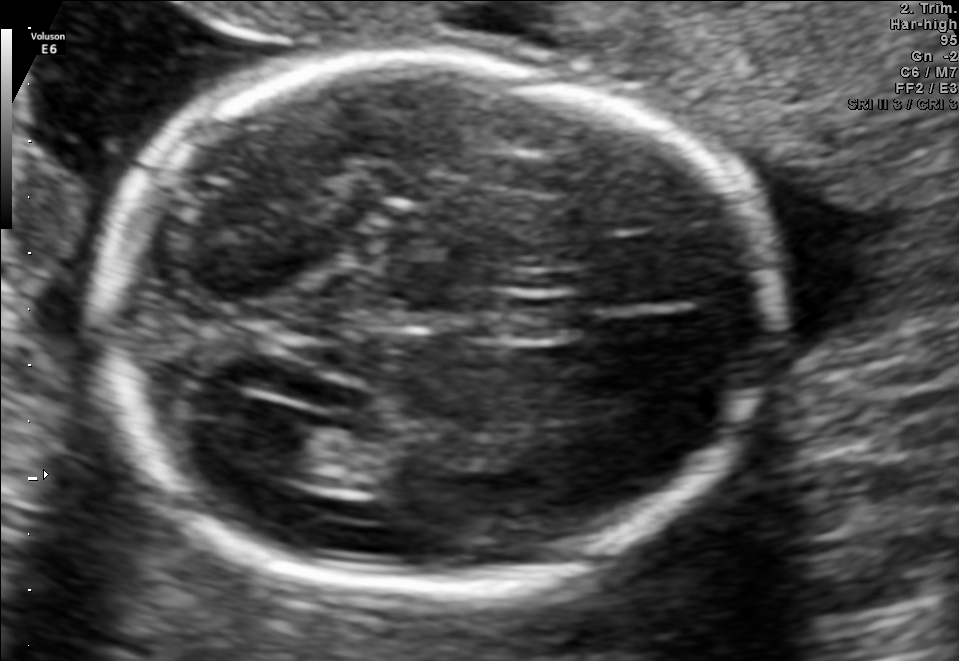
Fetal brain, trans-ventricular plane. Locate the fetal head and, if visible, the cavum septum pellucidum (CSP) and lateral ventricle (LV). Give bounding boxes as [x1,y1,x2,y2].

Head: [80,41,797,612]
CSP: [466,296,593,341]
Lateral ventricle: [207,388,324,482]